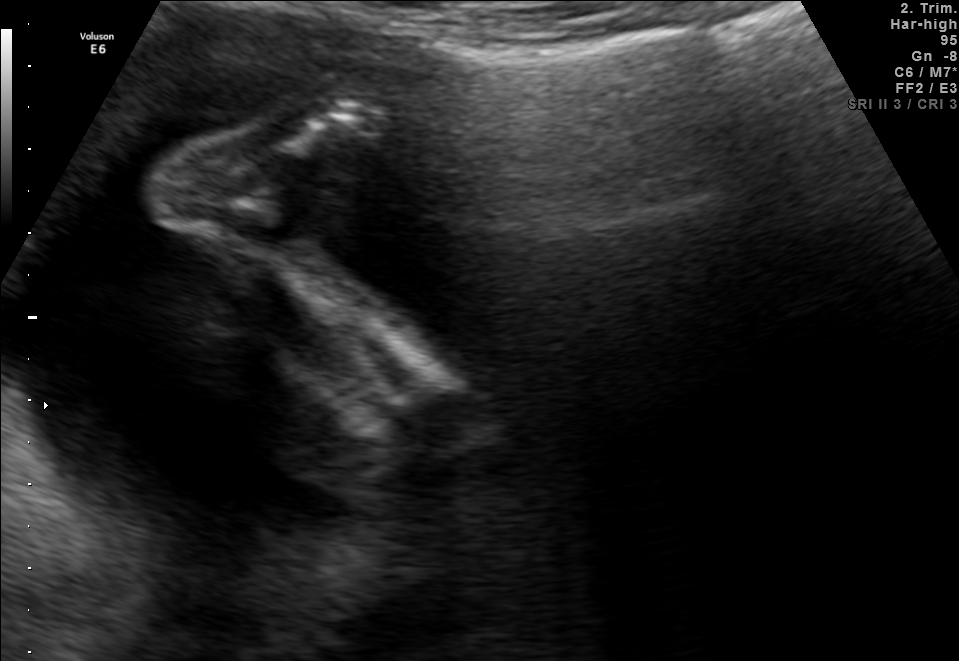
Which standard ultrasound plane is shown: fetal abdomen, fetal brain, fetal femur, fetal thorax, maternal cervix, or other? If it's fetal brain and one of the three standard brain planes (trans-thalamic, trans-cerebellum, trans-ventricular), name which.

Other